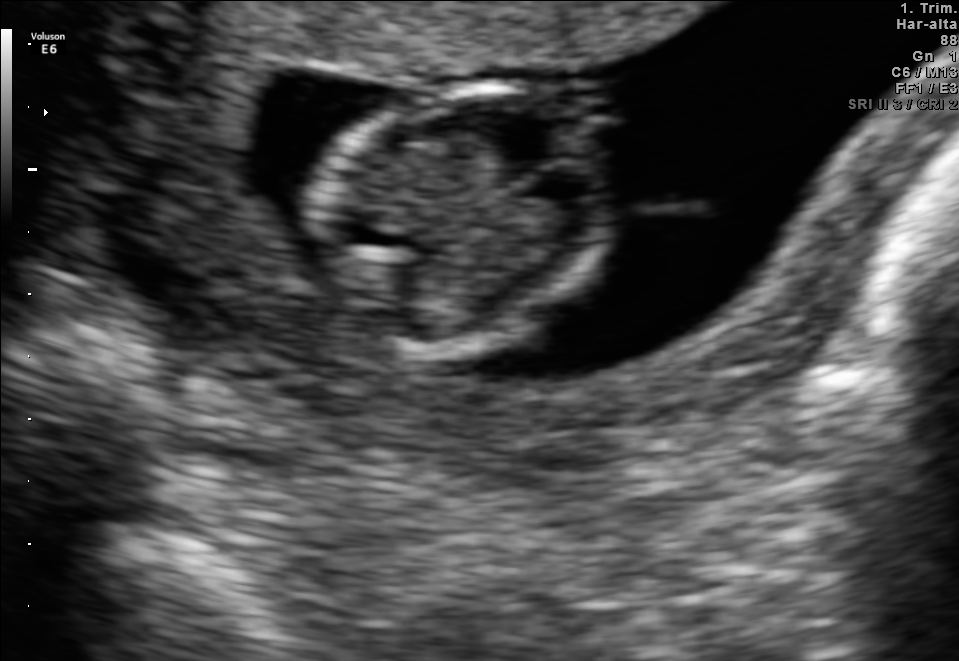
Fetal brain, trans-thalamic plane. Locate the fetal head.

Head: [302,87,615,348]